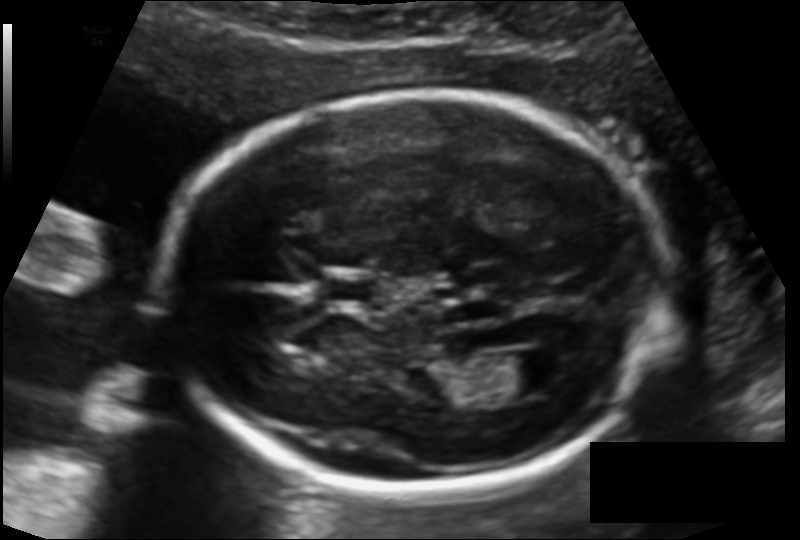
In this fetal head ultrasound, give bounding boxes for the head outline, cavum septum pellucidum (CSP), and lateral ventricle (LV), where visible. Image width: 101.2 mm.

Head: [169,93,663,491]
CSP: [321,273,374,306]
Lateral ventricle: [484,348,563,404]